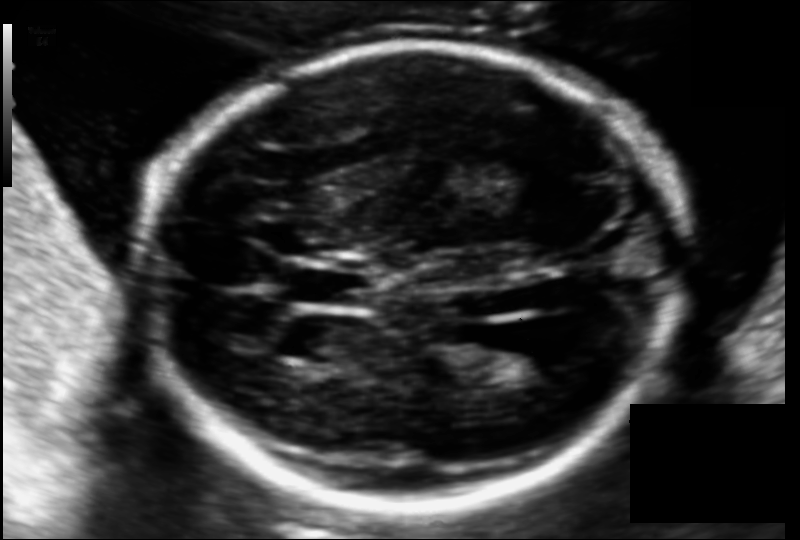
Measure the fetal head circumference shown in this ultrasound image. Image width: 94.4 mm.

Head circumference: 191.5 mm.